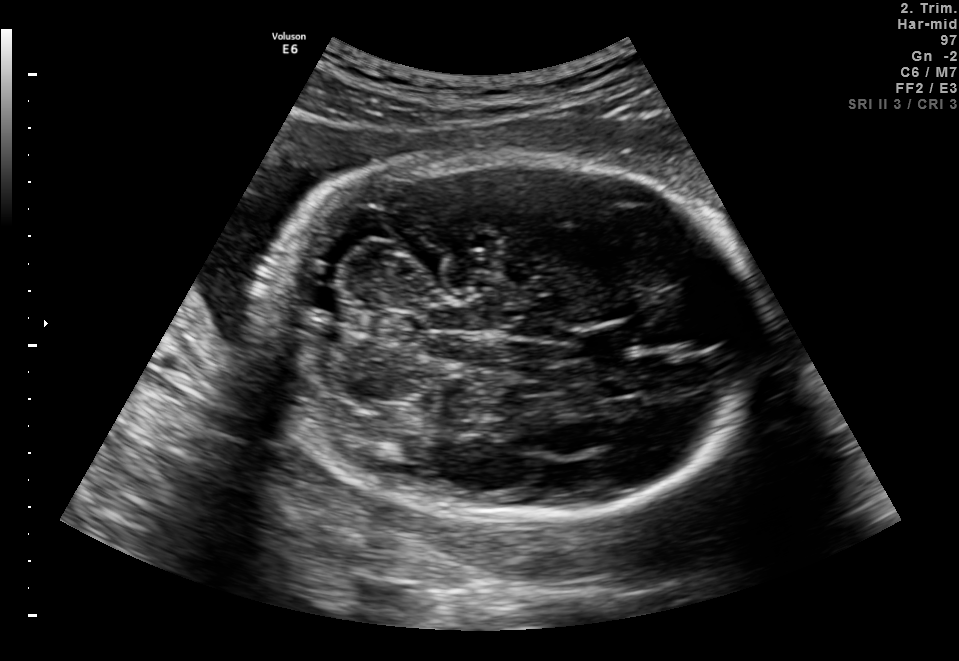
In this fetal brain, trans-cerebellum plane, give bounding boxes for the head outline, cavum septum pellucidum (CSP), and lateral ventricle (LV), where visible.

Head: [265,151,760,526]
CSP: [568,318,638,362]